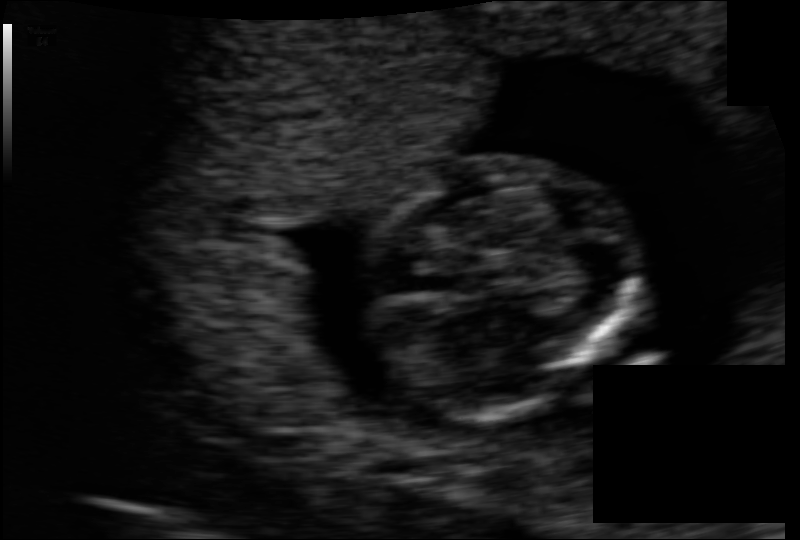
What is the fetal head circumference? Image width is 66.6 mm.

71.9 mm